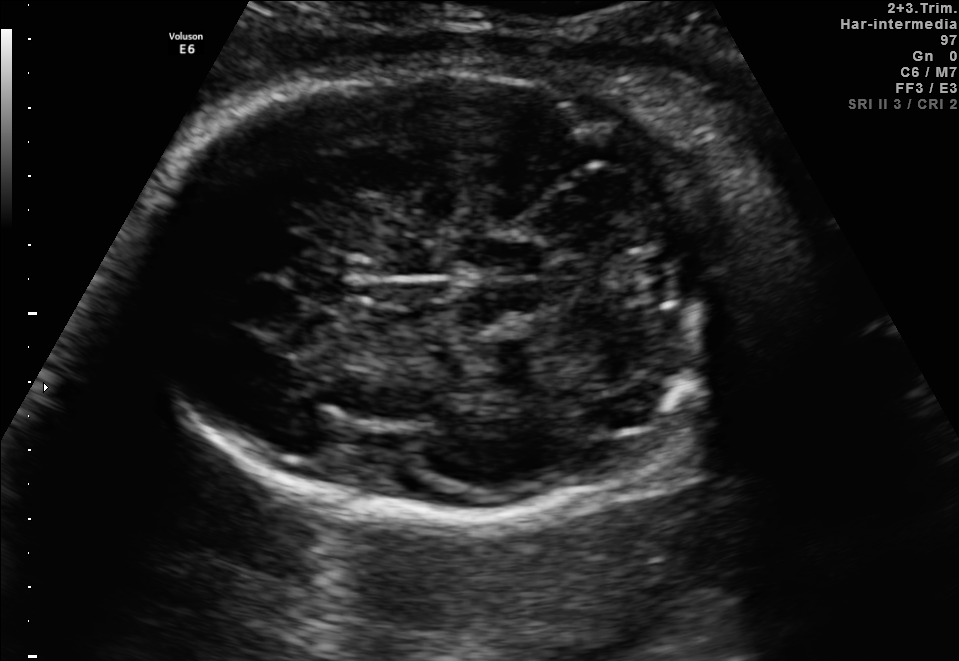
Fetal brain, trans-cerebellum plane. Locate the cavum septum pellucidum.

CSP: [287,262,346,309]